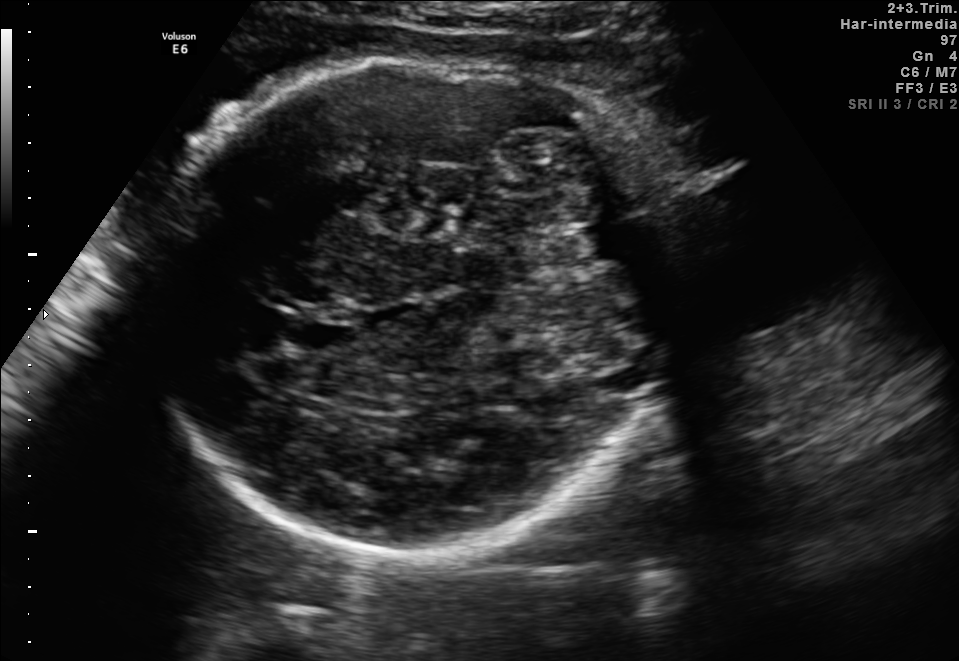
Identify the standard plane in this ultrasound image: fetal abdomen, fetal brain, fetal femur, fetal thorax, maternal cervix, or other. If it's fetal brain and one of the three standard brain planes (trans-thalamic, trans-cerebellum, trans-ventricular), name which.

Fetal brain (trans-thalamic plane)